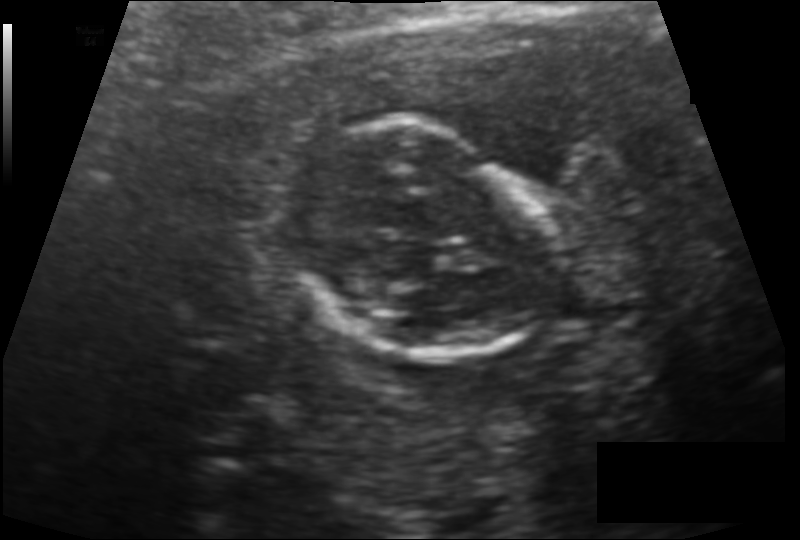
From this fetal ultrasound, estimate the head circumference (image width 91.6 mm).

Head circumference: 97.2 mm.